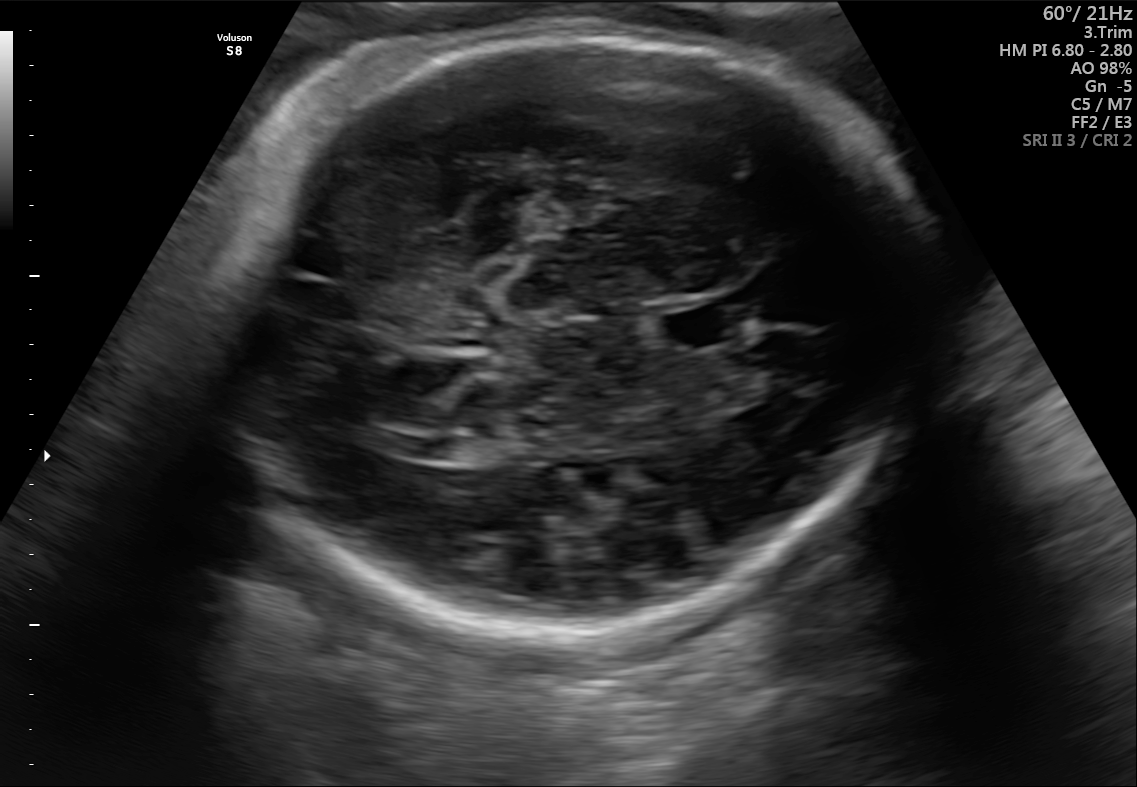
In this fetal brain, trans-thalamic plane, give the bounding box of the lateral ventricle.

[417,437,489,461]